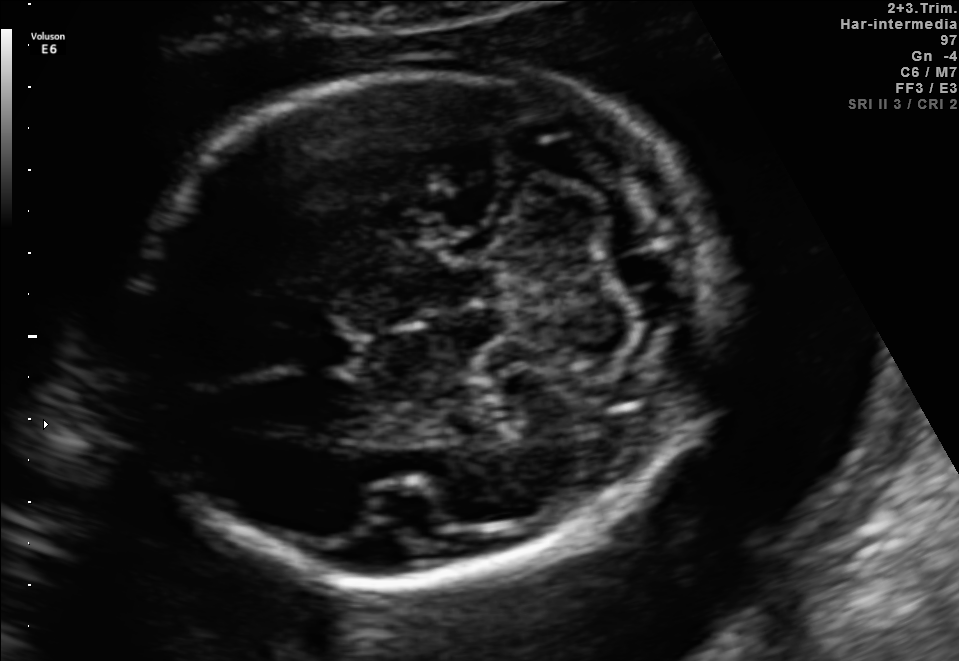
Fetal brain, trans-cerebellum plane. Locate the cavum septum pellucidum.

CSP: [288,329,358,374]